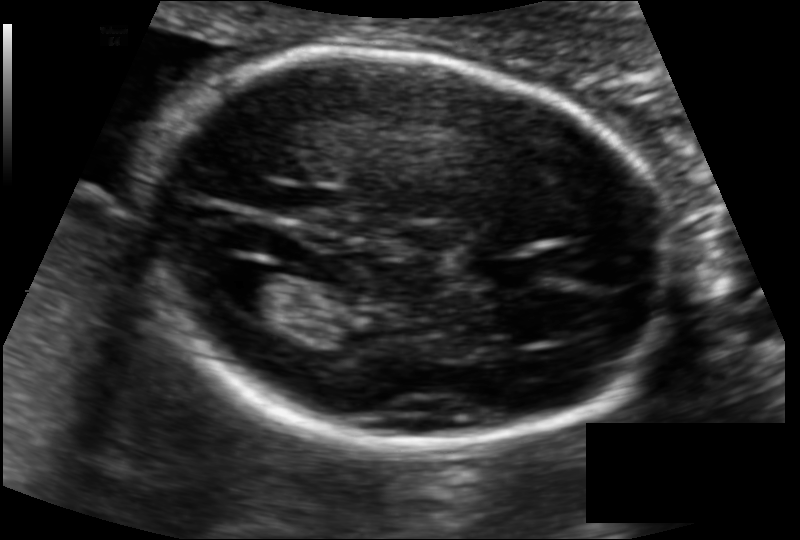
From this fetal ultrasound, estimate the head circumference (image width 88.0 mm).

Head circumference: 165.7 mm.